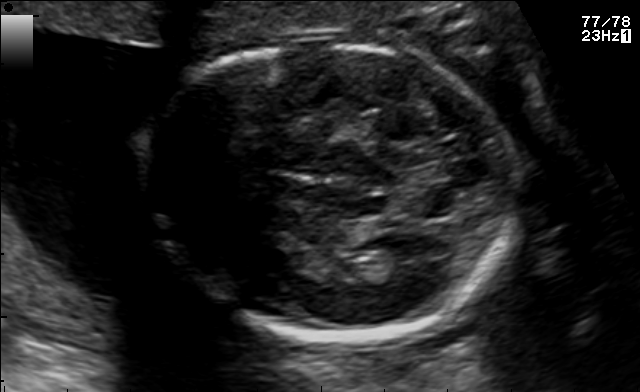
Fetal brain, trans-thalamic plane. Locate the fetal head and, if visible, the cavum septum pellucidum (CSP) and lateral ventricle (LV). Give bounding boxes as [x1,y1,x2,y2].

Head: [153,37,517,337]